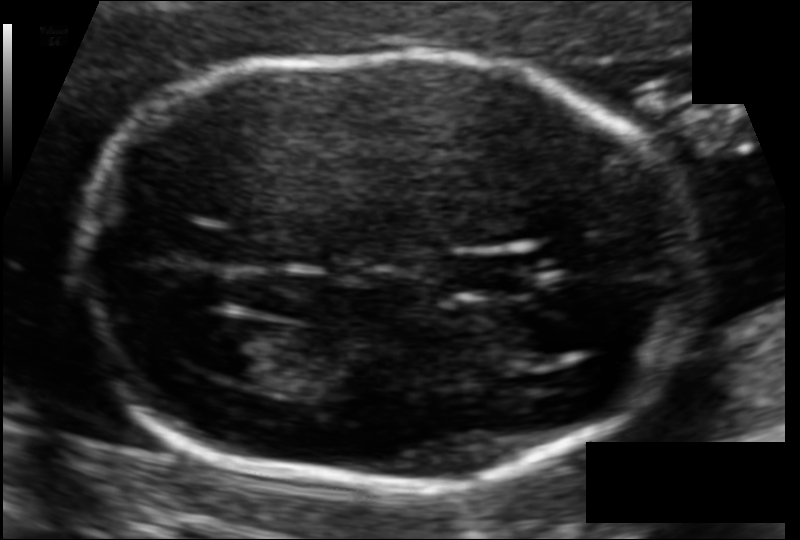
Measure the fetal head circumference shown in this ultrasound image. Image width: 73.9 mm.

Head circumference: 159.9 mm.